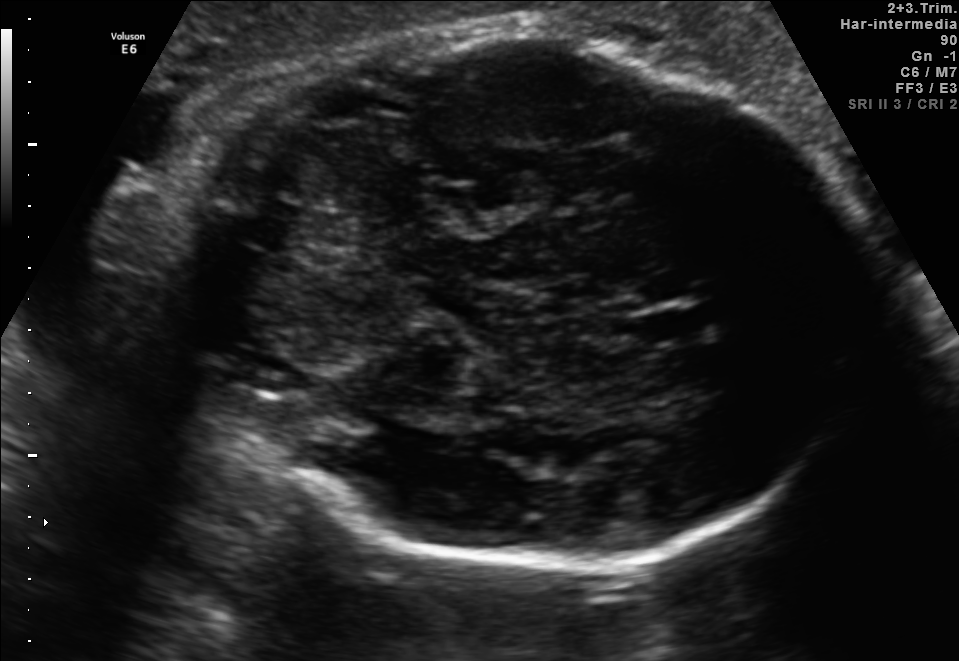
Fetal brain, trans-cerebellum plane. Where is the cavum septum pellucidum?

CSP bounding box: [625,297,709,355]